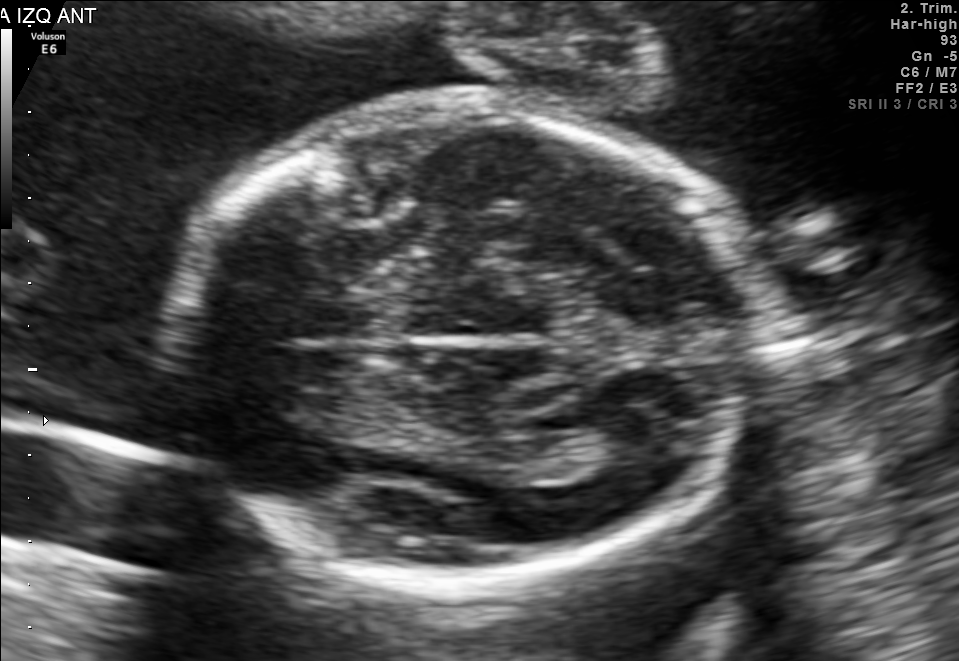
In this fetal brain, trans-thalamic plane, give bounding boxes for the head outline, cavum septum pellucidum (CSP), and lateral ventricle (LV), where visible.

Head: [177,103,750,584]
Lateral ventricle: [559,422,657,480]